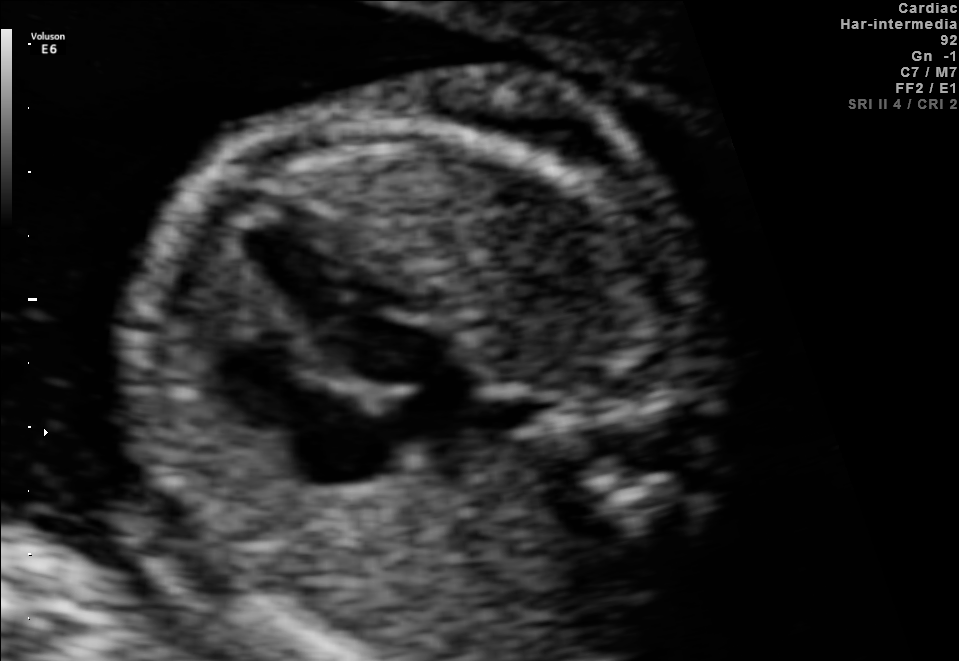
Identify the standard plane in this ultrasound image: fetal abdomen, fetal brain, fetal femur, fetal thorax, maternal cervix, or other. If it's fetal brain and one of the three standard brain planes (trans-thalamic, trans-cerebellum, trans-ventricular), name which.

Fetal thorax